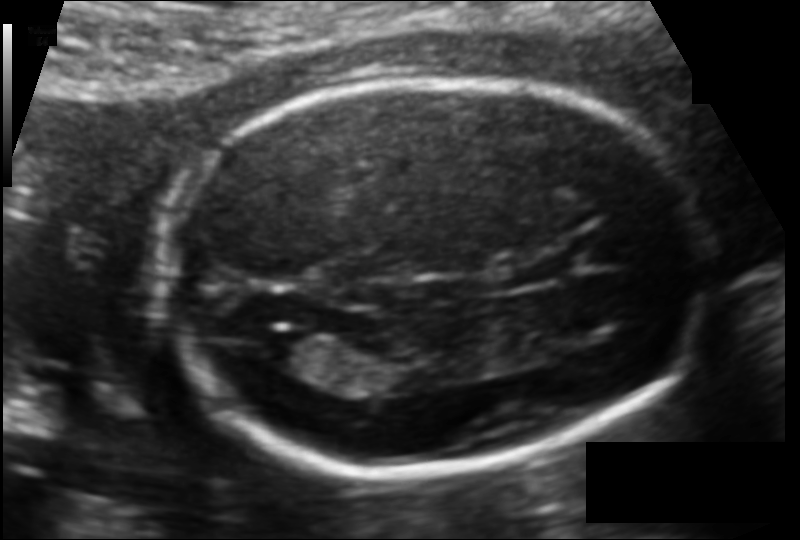
What is the fetal head circumference? Image width is 87.1 mm.

163.9 mm